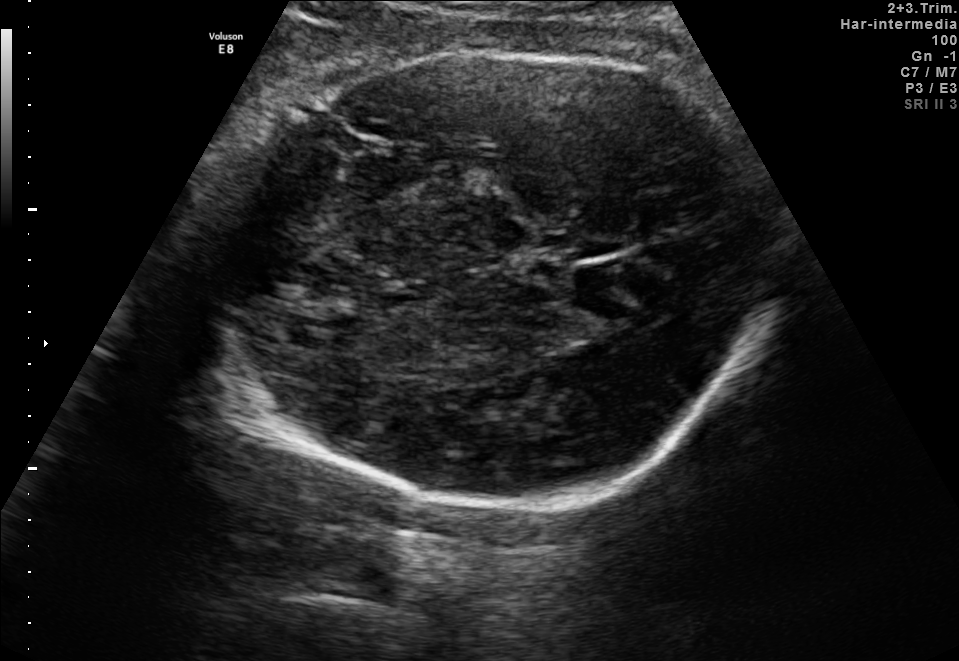
In this fetal brain, trans-thalamic plane, give the bounding box of the fetal head.

[206,44,779,519]